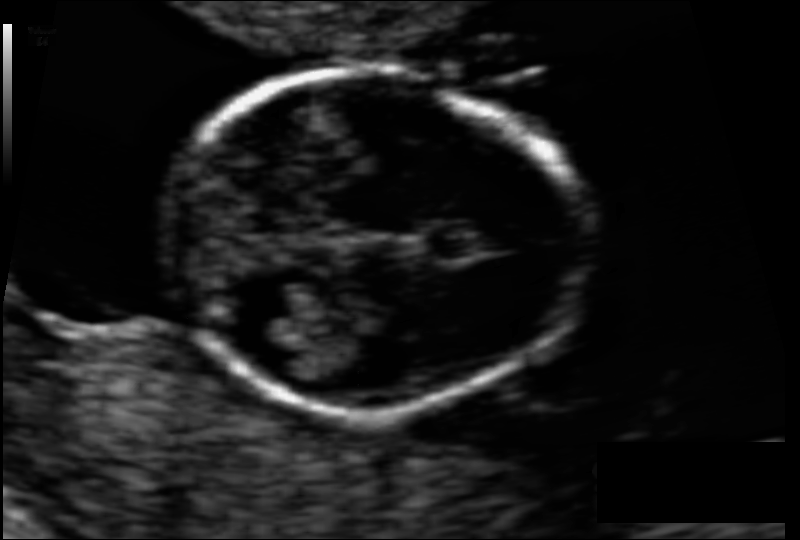
Fetal head ultrasound. Image width: 52.1 mm. Locate the fetal head.

Head: [163,73,586,413]